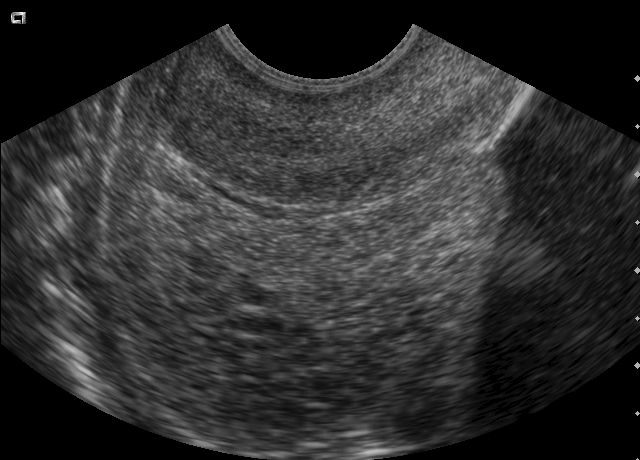
Classify this ultrasound image as one of these — fetal abdomen, fetal brain, fetal femur, fetal thorax, maternal cervix, or other. If it's fetal brain and one of the three standard brain planes (trans-thalamic, trans-cerebellum, trans-ventricular), name which.

Maternal cervix